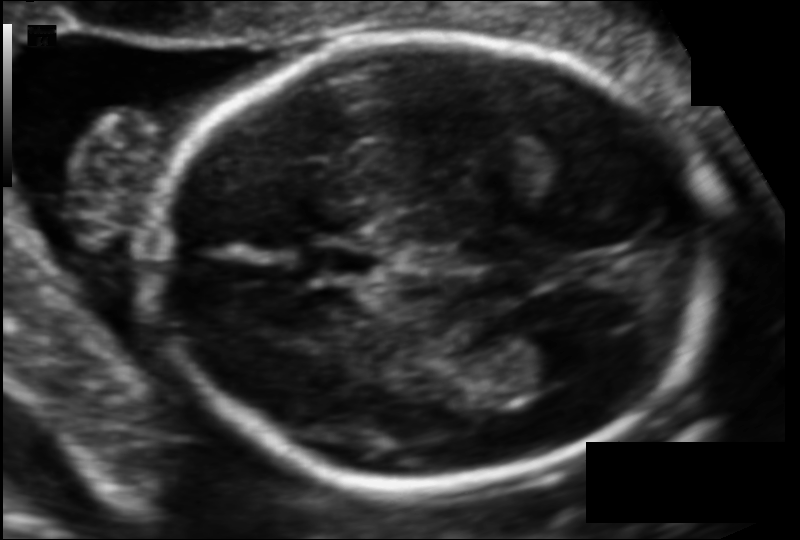
Fetal head ultrasound. Image width: 81.4 mm. Locate the lateral ventricle.

Lateral ventricle: [506,309,613,395]